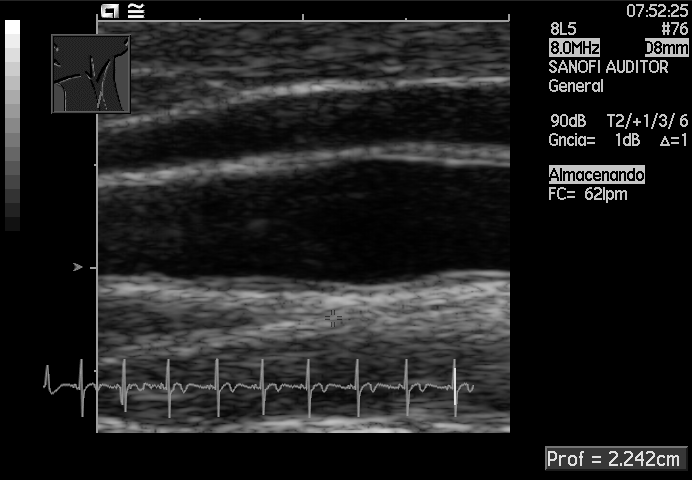
Classify this ultrasound image as one of these — fetal abdomen, fetal brain, fetal femur, fetal thorax, maternal cervix, or other. If it's fetal brain and one of the three standard brain planes (trans-thalamic, trans-cerebellum, trans-ventricular), name which.

Other